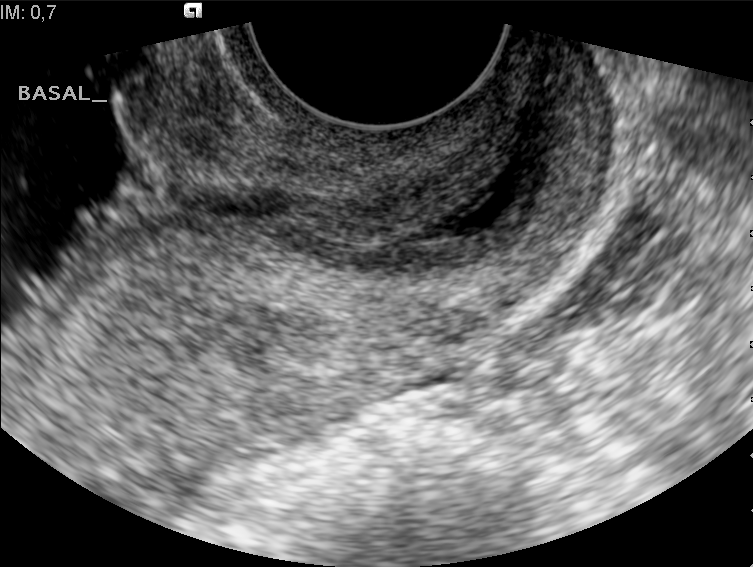
Classify this ultrasound image as one of these — fetal abdomen, fetal brain, fetal femur, fetal thorax, maternal cervix, or other. If it's fetal brain and one of the three standard brain planes (trans-thalamic, trans-cerebellum, trans-ventricular), name which.

Maternal cervix